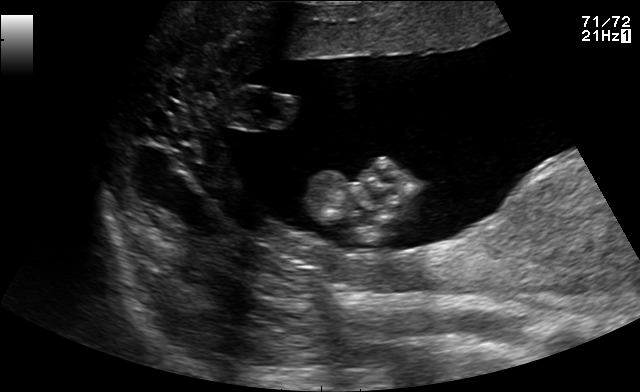
Identify the standard plane in this ultrasound image: fetal abdomen, fetal brain, fetal femur, fetal thorax, maternal cervix, or other. If it's fetal brain and one of the three standard brain planes (trans-thalamic, trans-cerebellum, trans-ventricular), name which.

Other